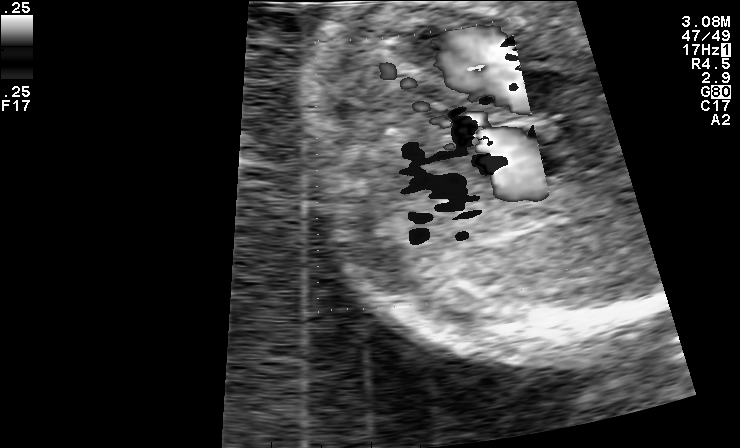
This is a 2D ultrasound frame. Does it show fetal abdomen, fetal brain, fetal femur, fetal thorax, maternal cervix, or other? If it's fetal brain and one of the three standard brain planes (trans-thalamic, trans-cerebellum, trans-ventricular), name which.

Other